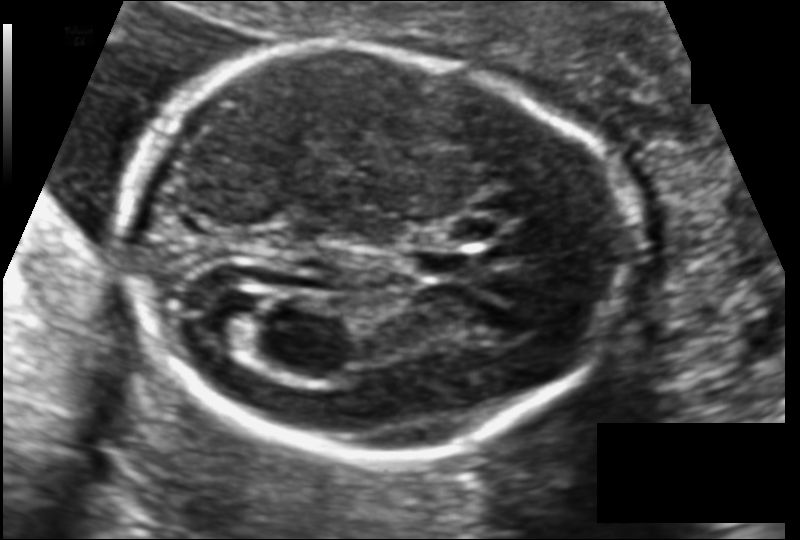
Estimate the fetal head circumference from this 2D ultrasound. Image width: 93.1 mm.

Head circumference: 172.2 mm.